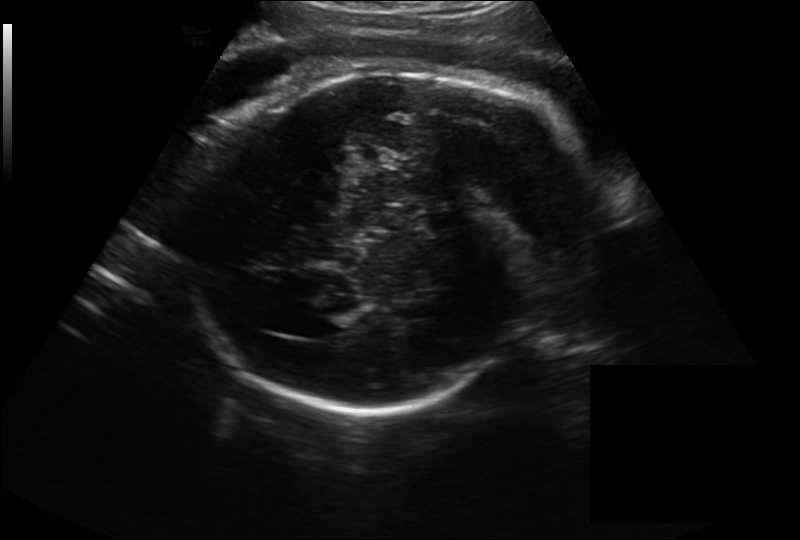
Fetal head ultrasound. Image width: 209.3 mm. Where is the fetal head?

Head bounding box: [189,67,585,411]